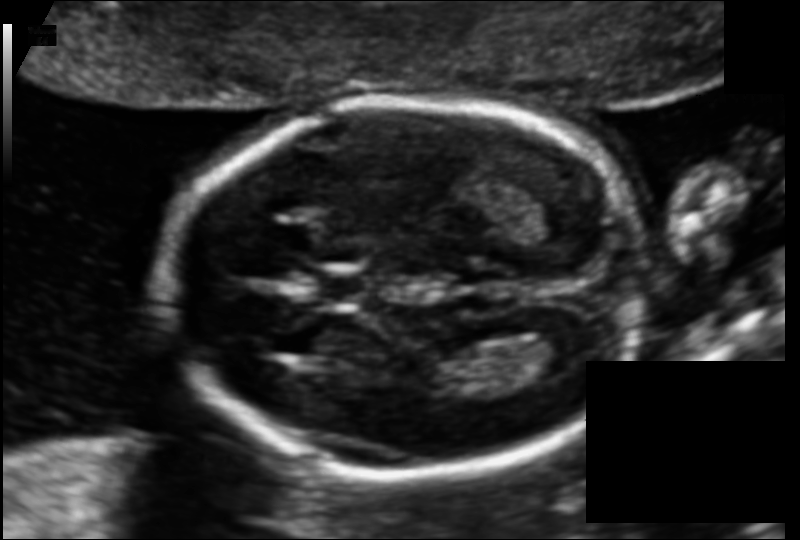
Fetal head ultrasound. Image width: 87.9 mm. Give [x1,y1,x2,y2] bounding boxes for each visible structure among: fetal head, CSP, LV.

Head: [160,100,638,474]
CSP: [313,273,374,303]
Lateral ventricle: [512,315,591,384]